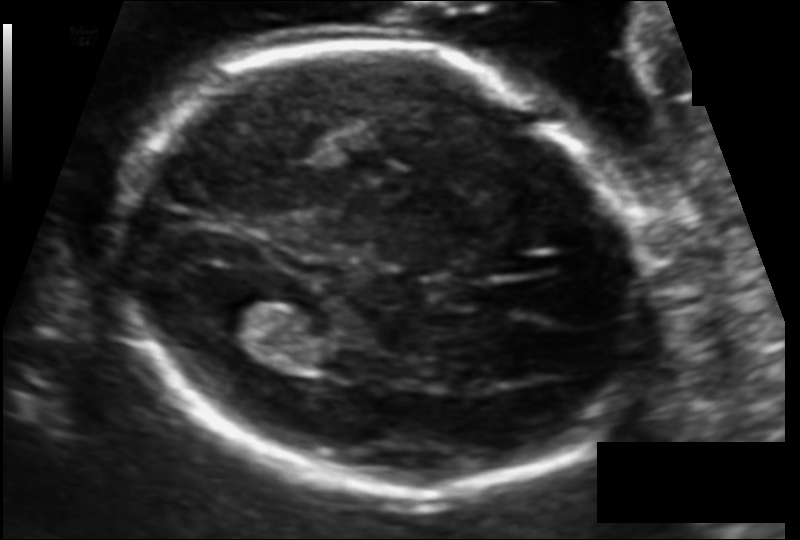
In this fetal head ultrasound, give the bounding box of the fetal head. Image width: 92.8 mm.

[113,44,652,493]